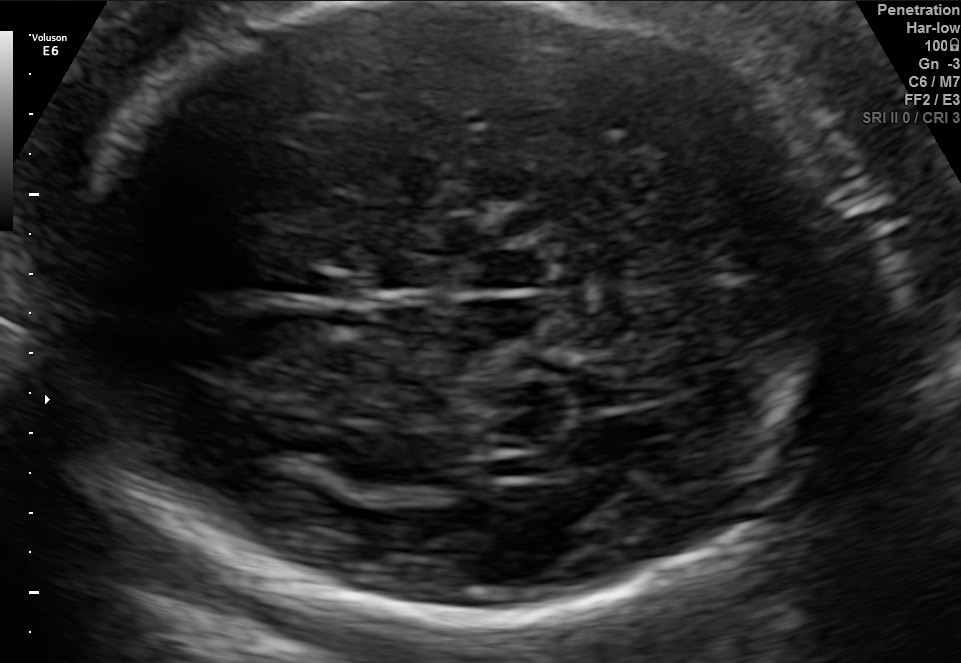
Fetal brain, trans-thalamic plane. Locate the fetal head and, if visible, the cavum septum pellucidum (CSP) and lateral ventricle (LV). Give bounding boxes as [x1,y1,x2,y2].

Head: [44,6,869,621]